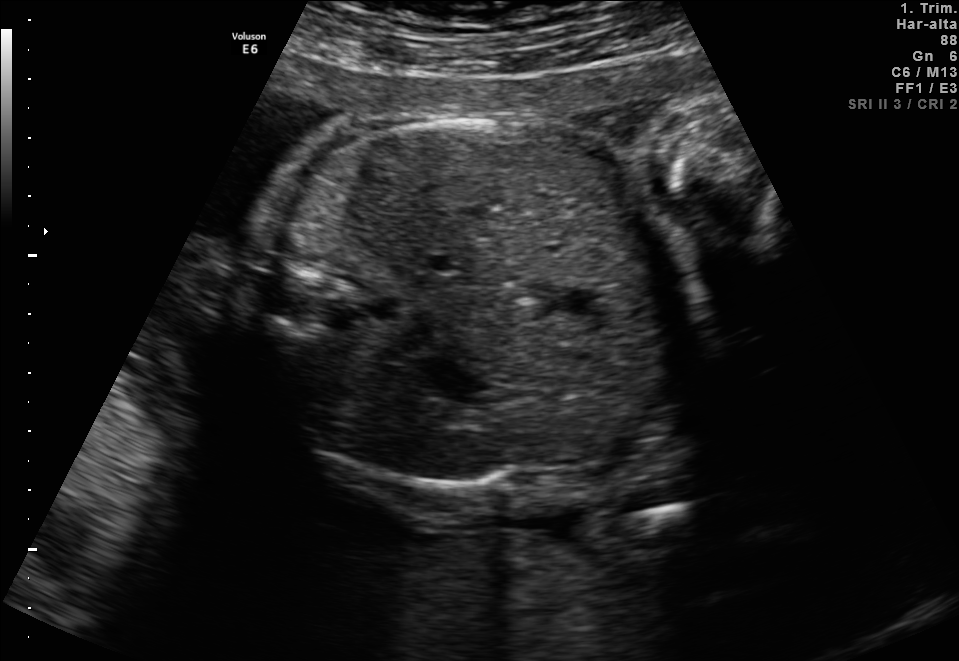
Which standard ultrasound plane is shown: fetal abdomen, fetal brain, fetal femur, fetal thorax, maternal cervix, or other? If it's fetal brain and one of the three standard brain planes (trans-thalamic, trans-cerebellum, trans-ventricular), name which.

Fetal abdomen